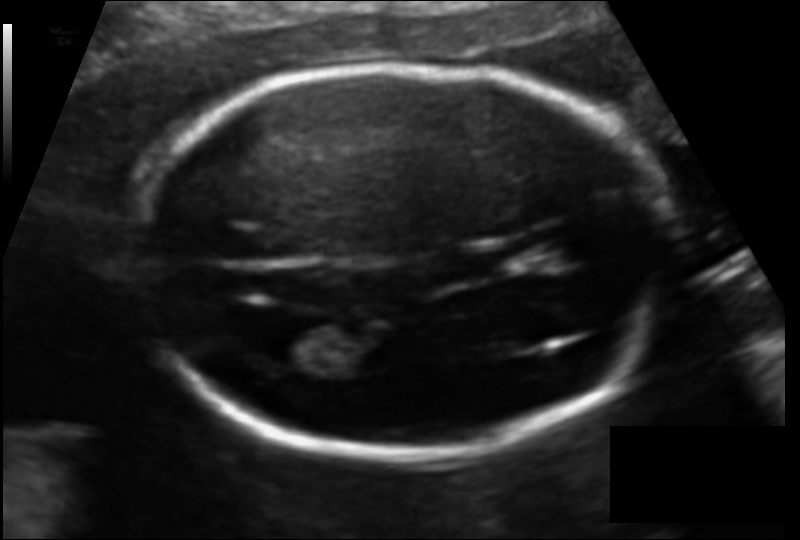
From this fetal ultrasound, estimate the head circumference (image width 87.6 mm).

Head circumference: 165.6 mm.